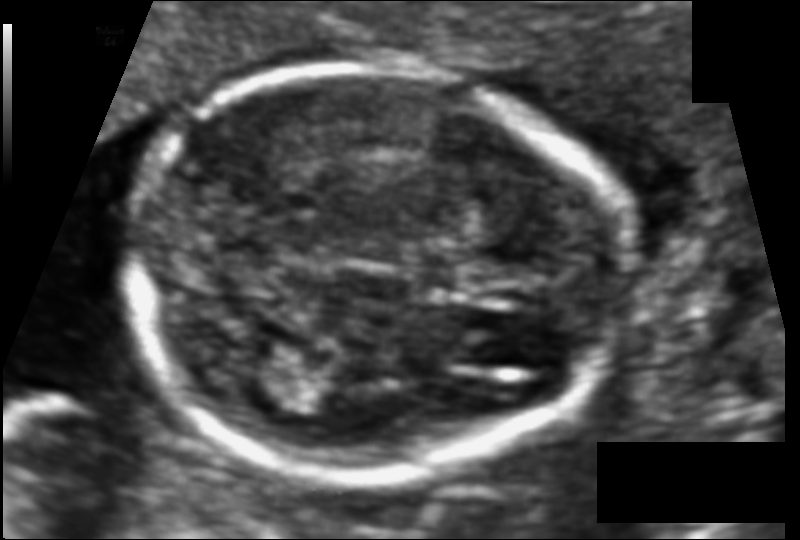
Measure the fetal head circumference shown in this ultrasound image. Image width: 65.0 mm.

Head circumference: 122.0 mm.